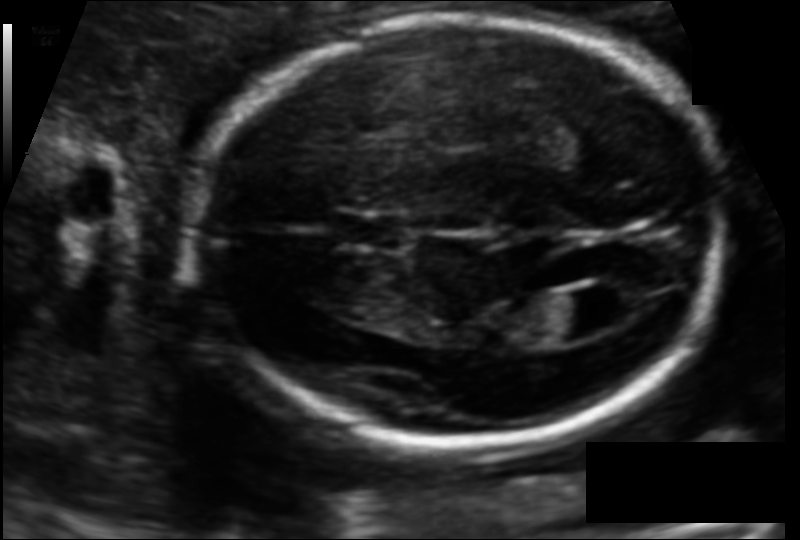
In this fetal head ultrasound, give the bounding box of the lateral ventricle. Image width: 90.0 mm.

[543,281,630,345]